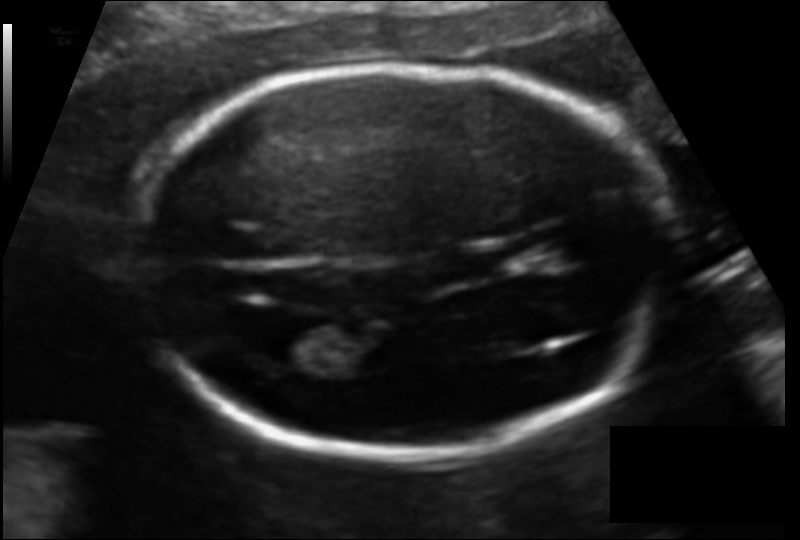
In this fetal head ultrasound, give bounding boxes for the head outline, cavum septum pellucidum (CSP), and lateral ventricle (LV), where visible. Image width: 87.6 mm.

Head: [132,65,675,454]
Lateral ventricle: [257,324,336,365]